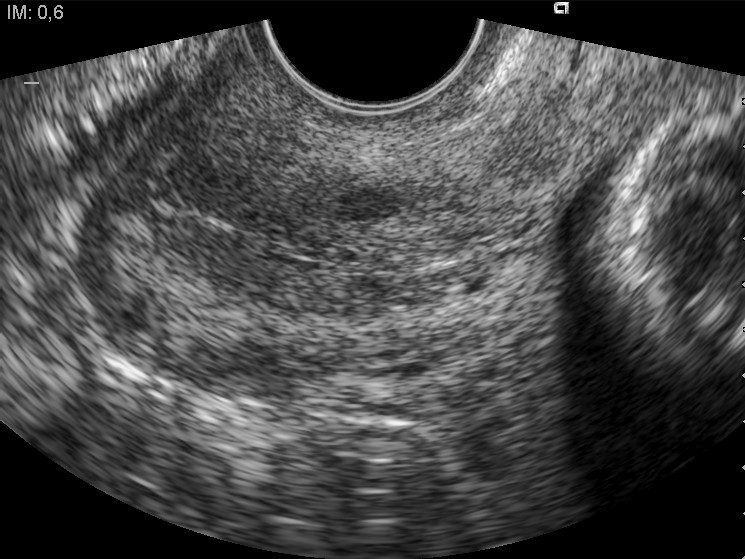
Which standard ultrasound plane is shown: fetal abdomen, fetal brain, fetal femur, fetal thorax, maternal cervix, or other? If it's fetal brain and one of the three standard brain planes (trans-thalamic, trans-cerebellum, trans-ventricular), name which.

Maternal cervix